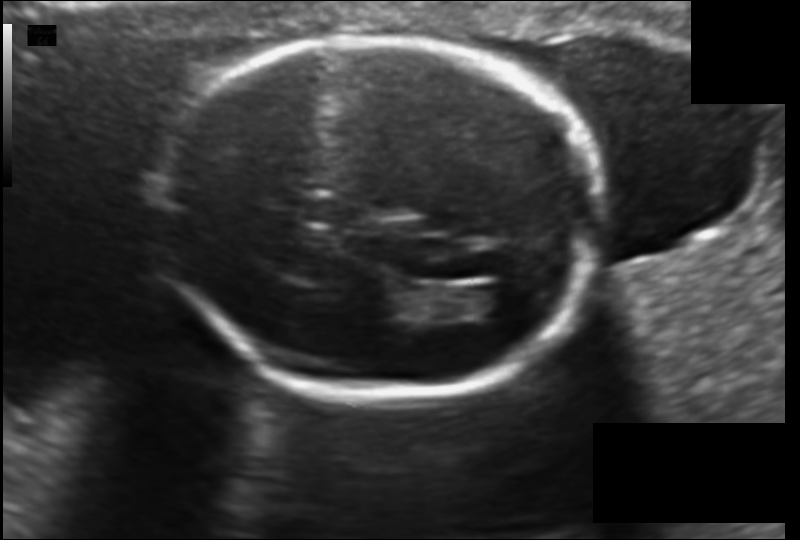
Fetal head ultrasound. Image width: 104.2 mm. Where is the fetal head?

Head bounding box: [158,39,598,398]